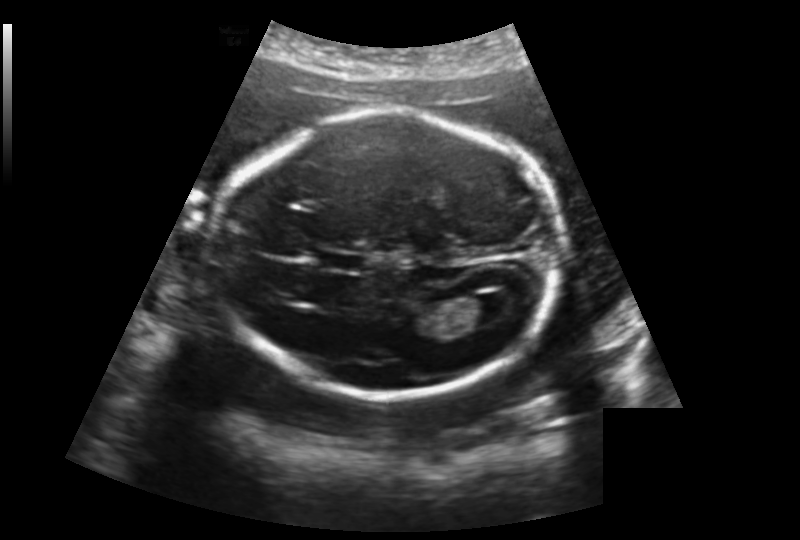
Estimate the fetal head circumference from this 2D ultrasound. Image width: 150.3 mm.

Head circumference: 194.6 mm.